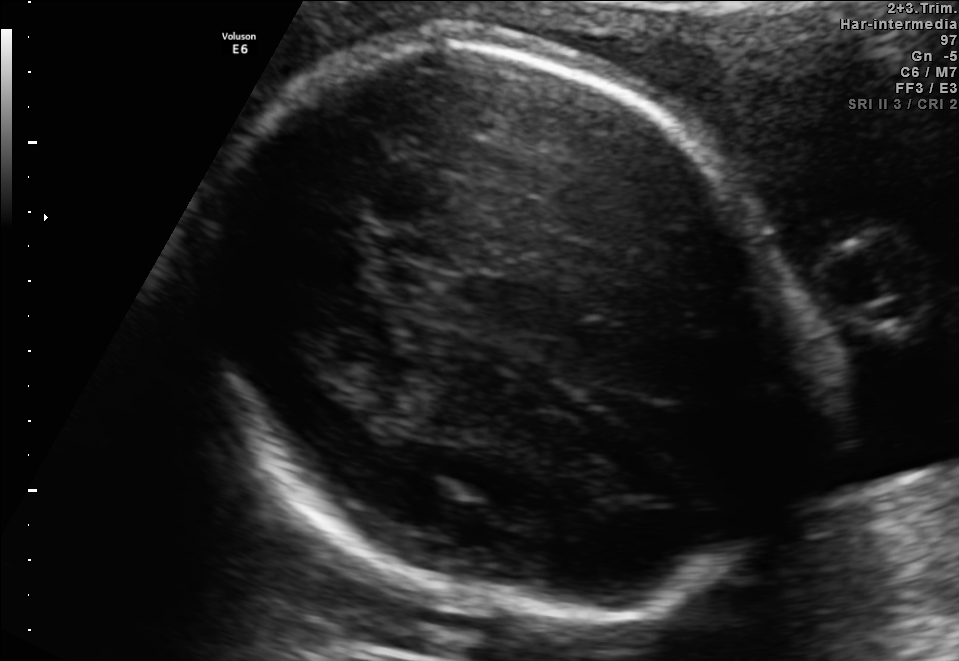
Fetal brain, trans-thalamic plane. Locate the fetal head.

Head: [193,43,816,620]